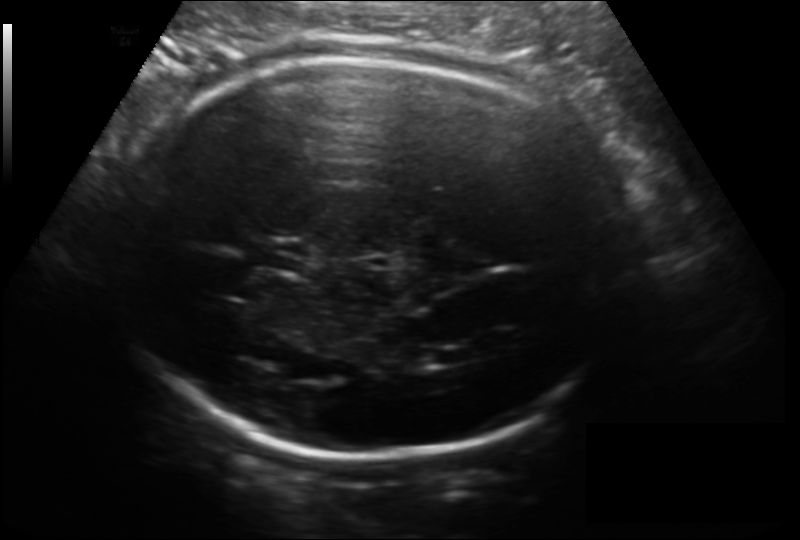
In this fetal head ultrasound, give bounding boxes for the head outline, cavum septum pellucidum (CSP), and lateral ventricle (LV), where visible. Image width: 133.1 mm.

Head: [109,59,629,457]